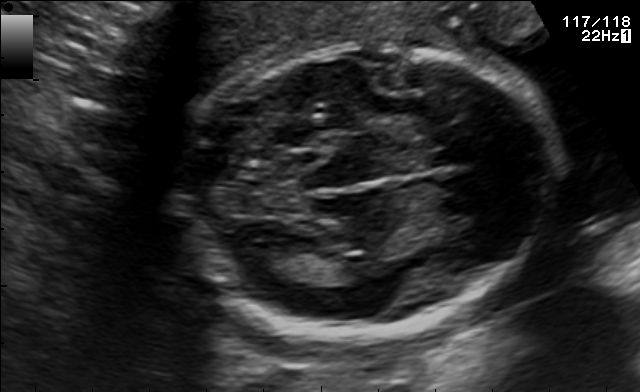
Fetal brain, trans-thalamic plane. Locate the fetal head.

Head: [186,43,552,334]